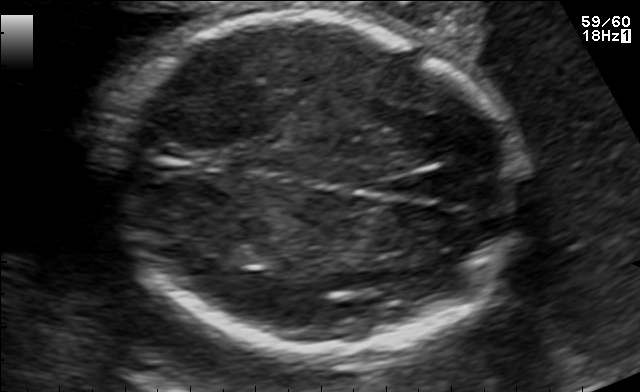
In this fetal brain, trans-thalamic plane, give bounding boxes for the head outline, cavum septum pellucidum (CSP), and lateral ventricle (LV), where visible.

Head: [105,14,523,352]